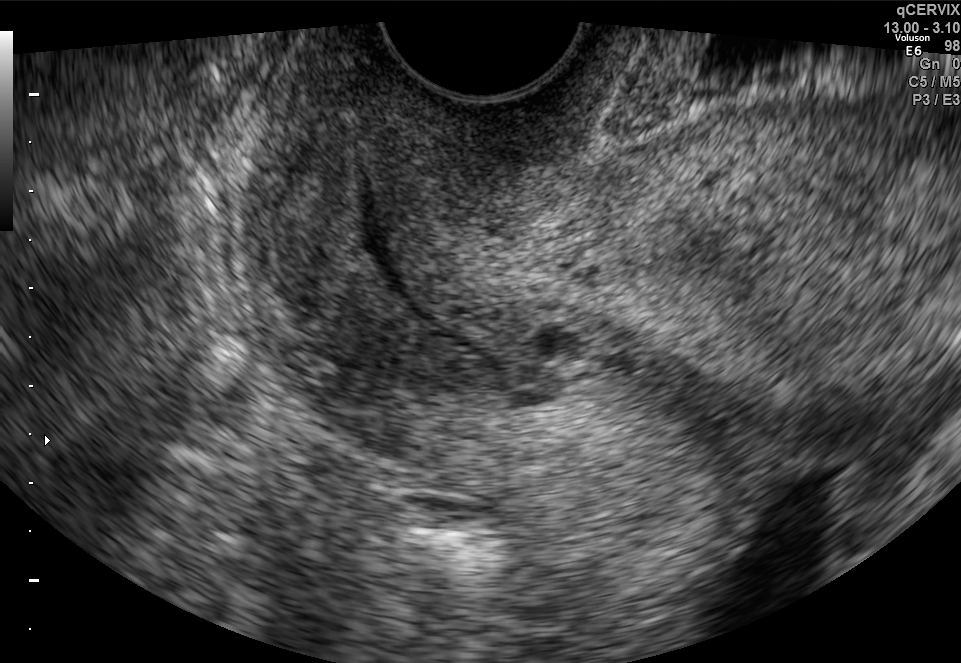
Identify the standard plane in this ultrasound image: fetal abdomen, fetal brain, fetal femur, fetal thorax, maternal cervix, or other. If it's fetal brain and one of the three standard brain planes (trans-thalamic, trans-cerebellum, trans-ventricular), name which.

Maternal cervix